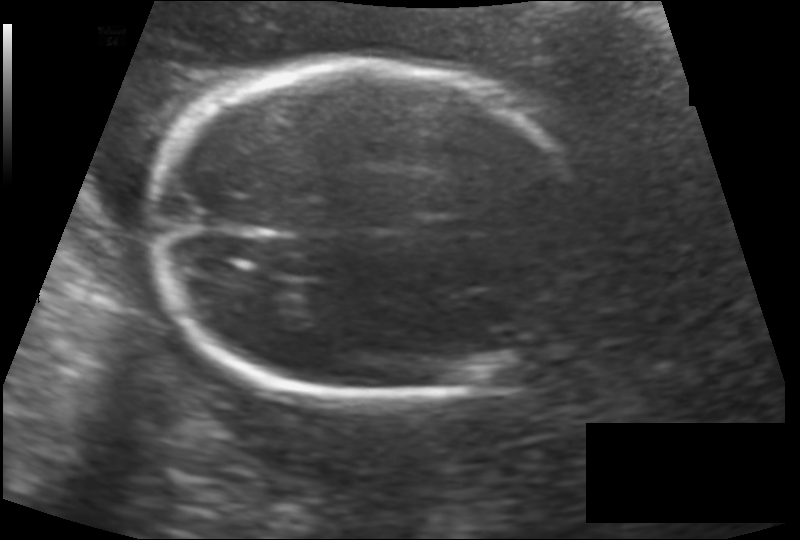
Fetal head ultrasound. Image width: 117.4 mm. Locate the fetal head and, if visible, the cavum septum pellucidum (CSP) and lateral ventricle (LV). Give bounding boxes as [x1,y1,x2,y2].

Head: [150,63,586,400]